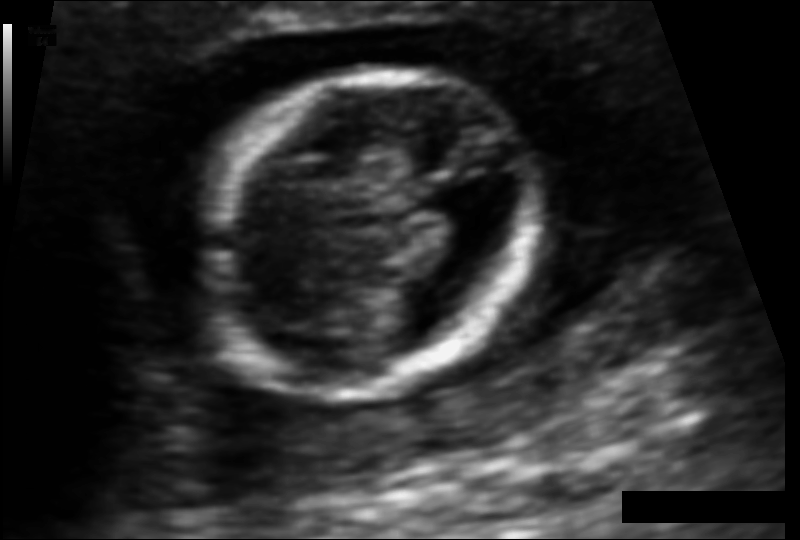
Estimate the fetal head circumference from this 2D ultrasound. Image width: 73.5 mm.

Head circumference: 98.7 mm.